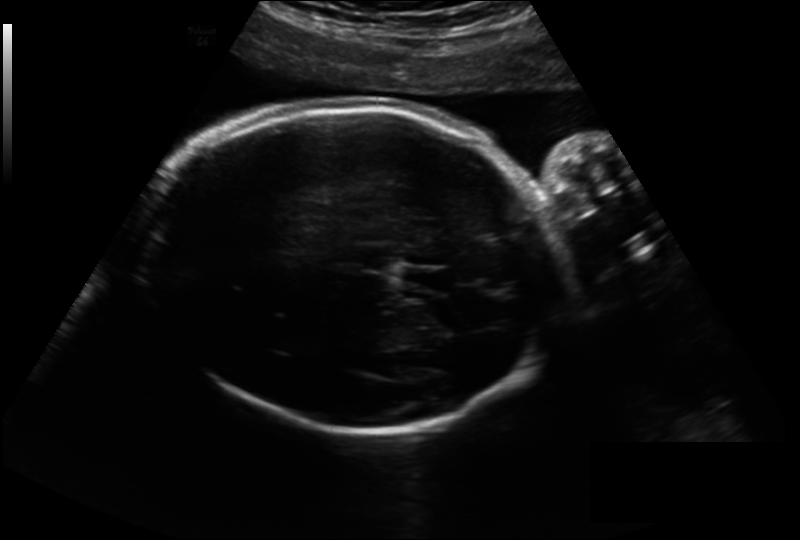
Measure the fetal head circumference shown in this ultrasound image. Image width: 194.6 mm.

Head circumference: 296.8 mm.